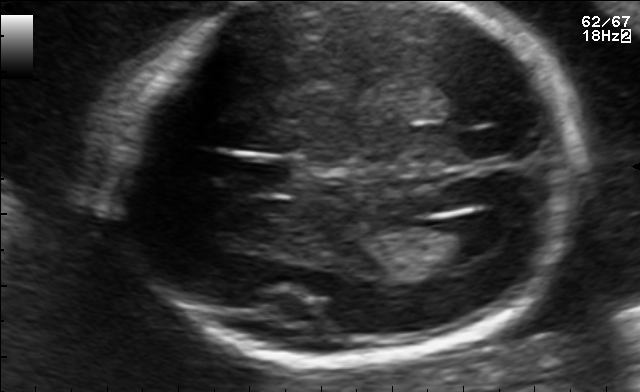
In this fetal brain, trans-ventricular plane, give the bounding box of the lateral ventricle.

[442,206,515,260]